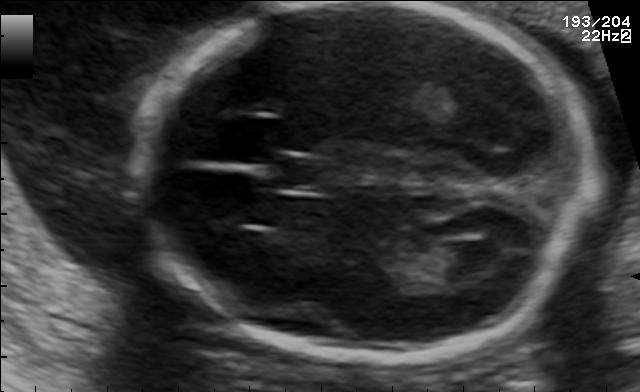
Fetal brain, trans-ventricular plane. Where is the cavum septum pellucidum?

CSP bounding box: [273,154,335,195]